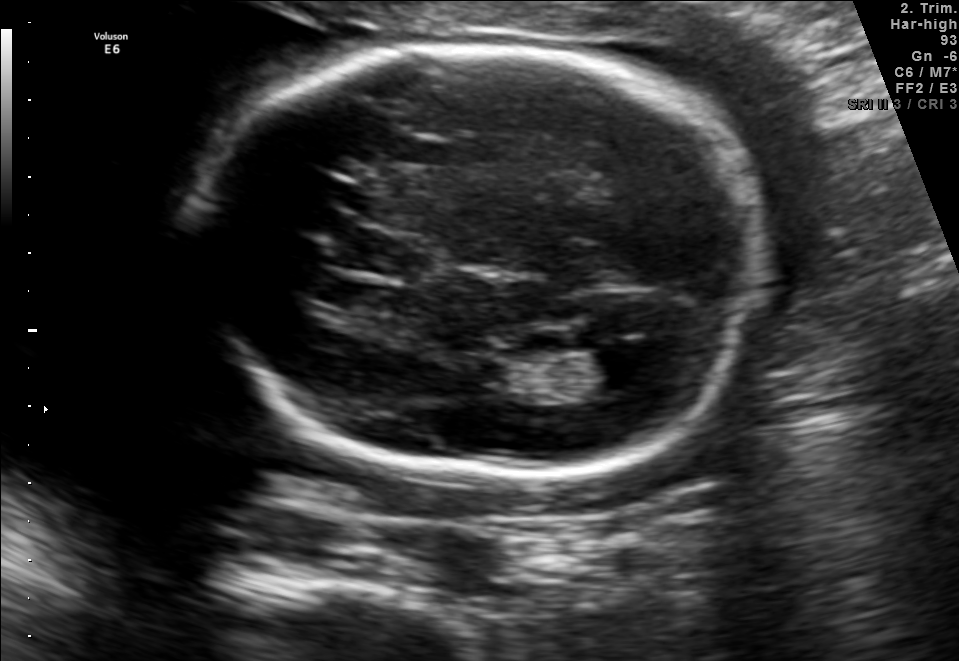
In this fetal brain, trans-ventricular plane, give the bounding box of the lateral ventricle.

[576,344,664,400]